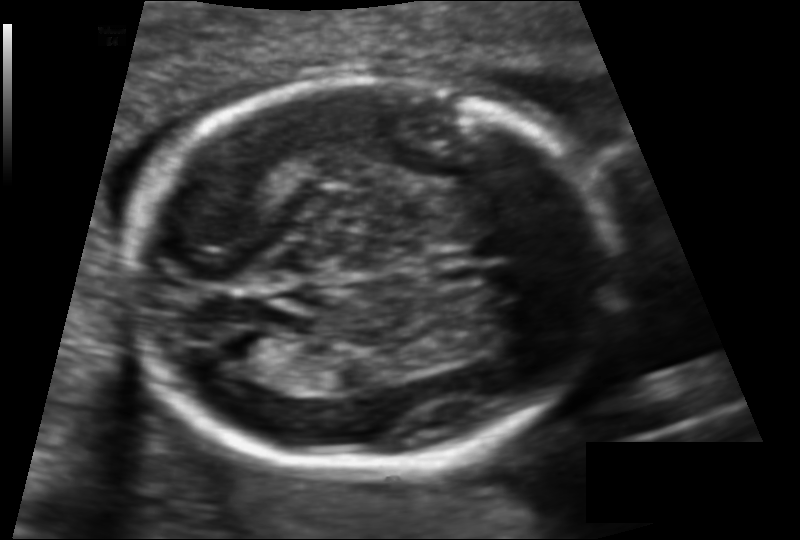
Fetal head ultrasound. Image width: 94.9 mm. Locate the fetal head.

Head: [123,75,615,465]